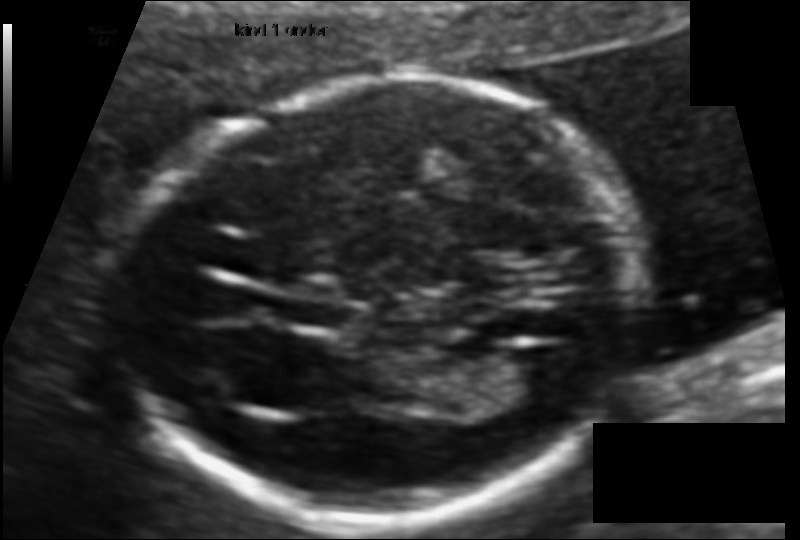
From this fetal ultrasound, estimate the head circumference (image width 75.7 mm).

Head circumference: 148.9 mm.